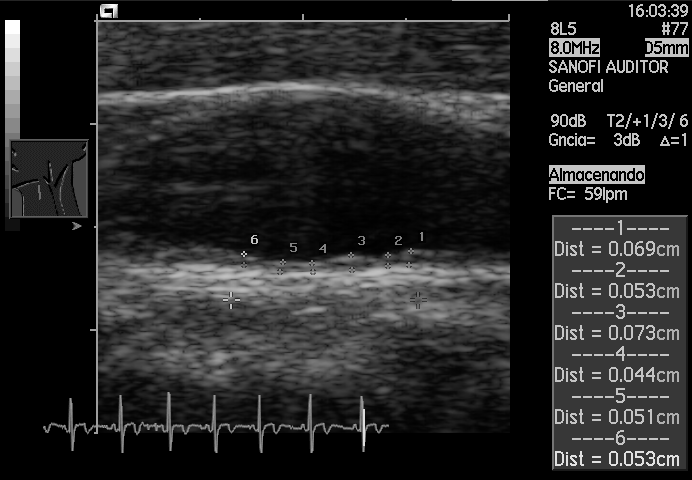
Classify this ultrasound image as one of these — fetal abdomen, fetal brain, fetal femur, fetal thorax, maternal cervix, or other. If it's fetal brain and one of the three standard brain planes (trans-thalamic, trans-cerebellum, trans-ventricular), name which.

Other